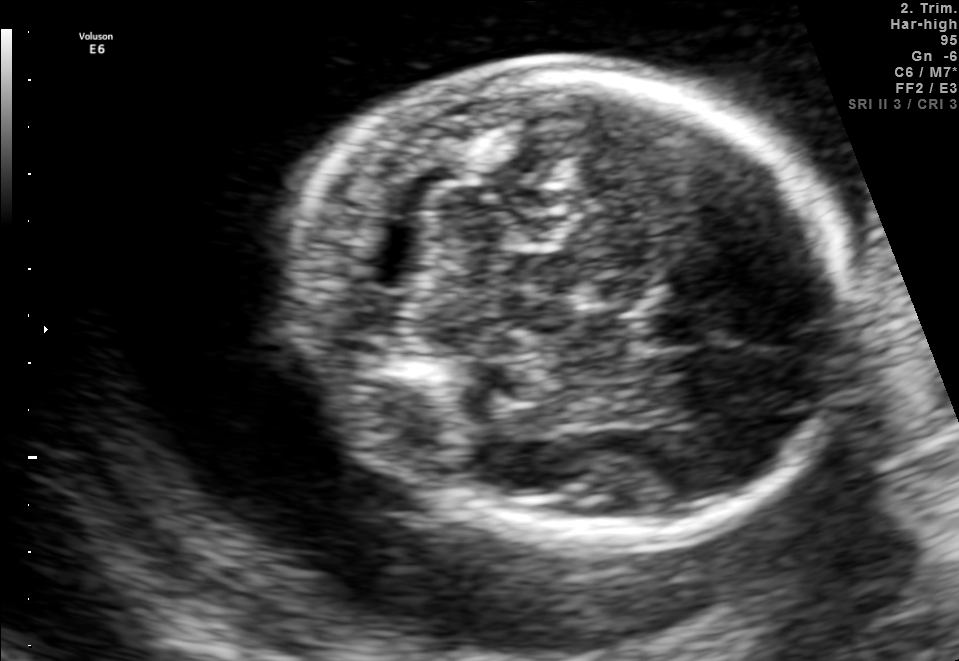
In this fetal brain, trans-cerebellum plane, give bounding boxes for the head outline, cavum septum pellucidum (CSP), and lateral ventricle (LV), where visible.

Head: [299,72,852,547]
CSP: [642,305,727,355]